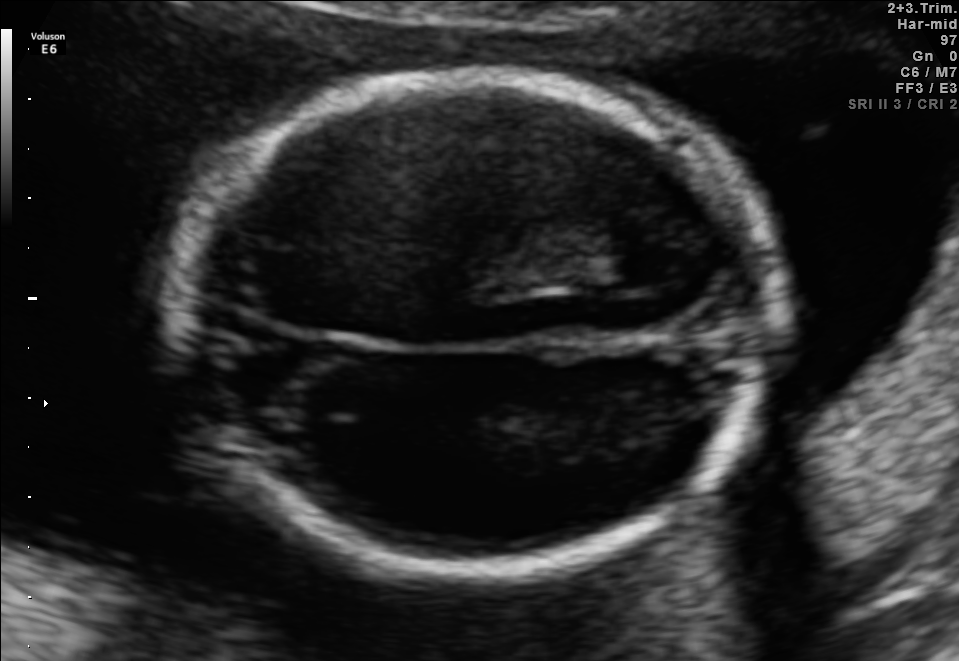
Fetal brain, trans-thalamic plane. Locate the fetal head.

Head: [172,76,777,569]